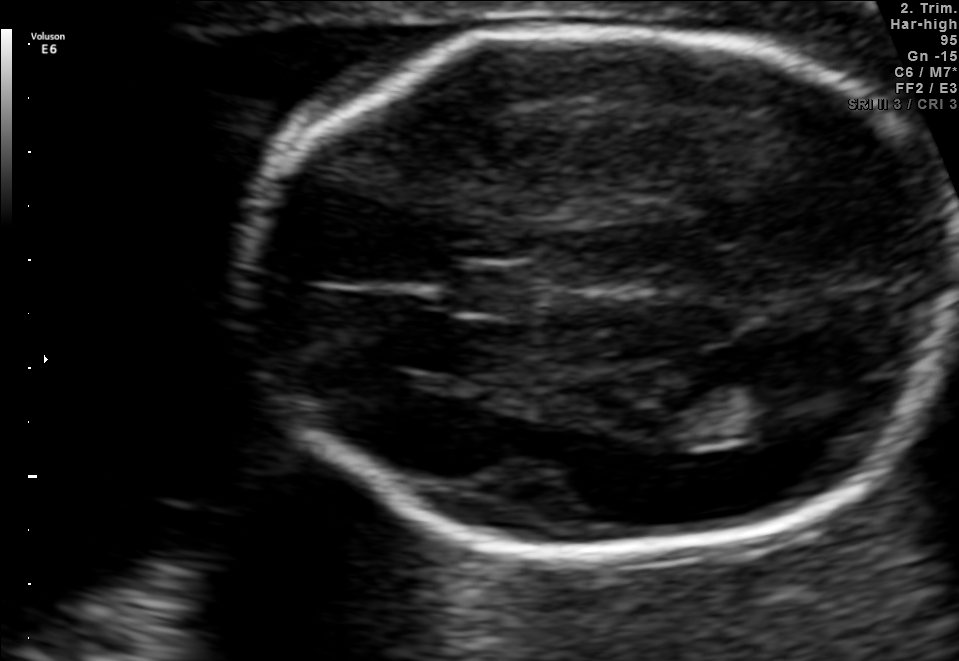
In this fetal brain, trans-thalamic plane, give bounding boxes for the head outline, cavum septum pellucidum (CSP), and lateral ventricle (LV), where visible.

Head: [240,29,958,552]
CSP: [453,265,531,313]
Lateral ventricle: [723,362,840,444]